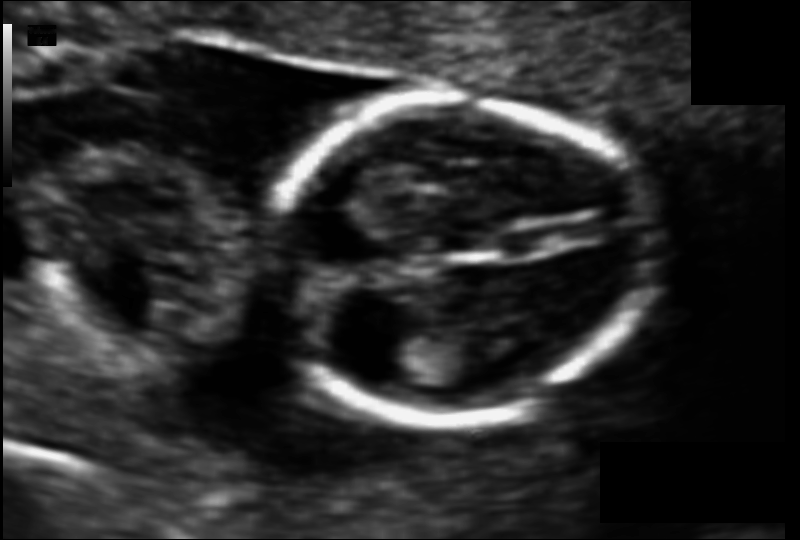
Estimate the fetal head circumference from this 2D ultrasound. Image width: 66.6 mm.

Head circumference: 95.3 mm.